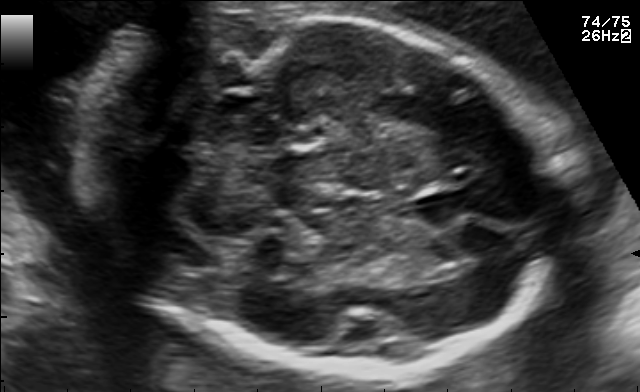
Fetal brain, trans-cerebellum plane. Give [x1,y1,x2,y2] bounding boxes for each visible structure among: fetal head, CSP, LV.

Head: [93,12,559,372]